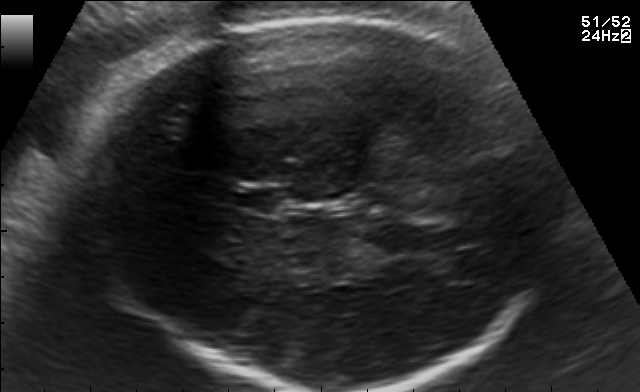
Fetal brain, trans-thalamic plane. Locate the fetal head.

Head: [86,13,553,390]